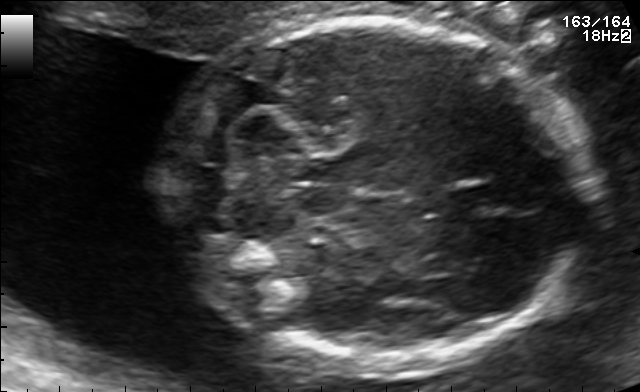
Identify the standard plane in this ultrasound image: fetal abdomen, fetal brain, fetal femur, fetal thorax, maternal cervix, or other. If it's fetal brain and one of the three standard brain planes (trans-thalamic, trans-cerebellum, trans-ventricular), name which.

Fetal brain (trans-cerebellum plane)